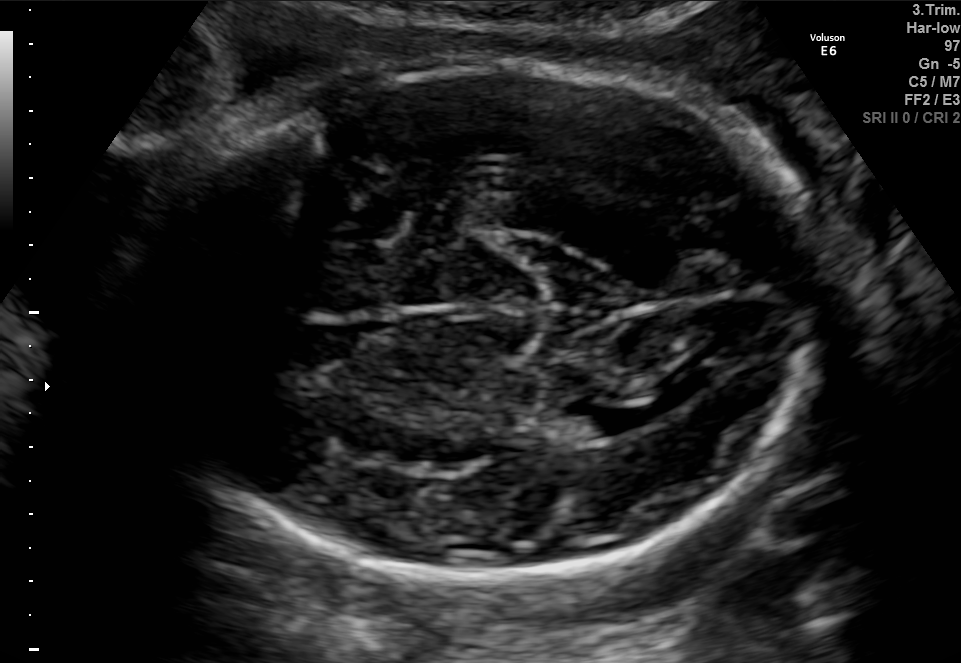
Fetal brain, trans-thalamic plane. Give [x1,y1,x2,y2] bounding boxes for each visible structure among: fetal head, CSP, LV.

Head: [129,50,846,583]
Lateral ventricle: [571,398,648,444]